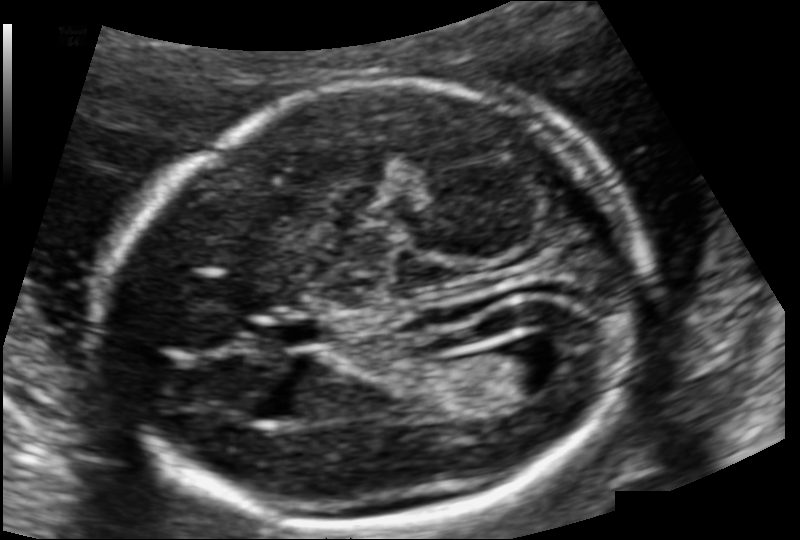
Fetal head ultrasound. Image width: 89.0 mm. Locate the cavum septum pellucidum.

CSP: [273,316,330,349]